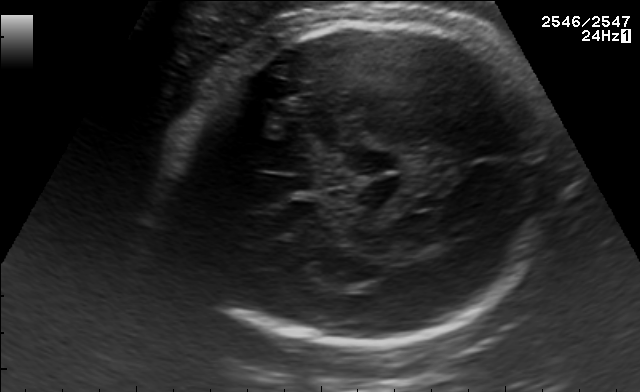
In this fetal brain, trans-thalamic plane, give bounding boxes for the head outline, cavum septum pellucidum (CSP), and lateral ventricle (LV), where visible.

Head: [178,14,554,346]